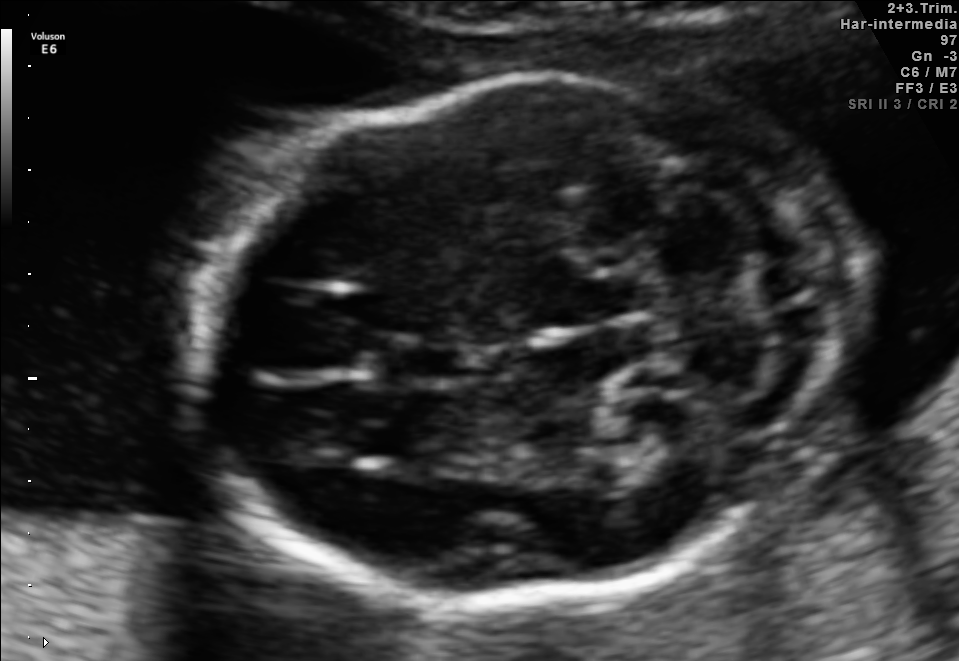
Fetal brain, trans-cerebellum plane. Locate the fetal head and, if visible, the cavum septum pellucidum (CSP) and lateral ventricle (LV). Give bounding boxes as [x1,y1,x2,y2].

Head: [189,80,846,617]
CSP: [390,337,478,382]